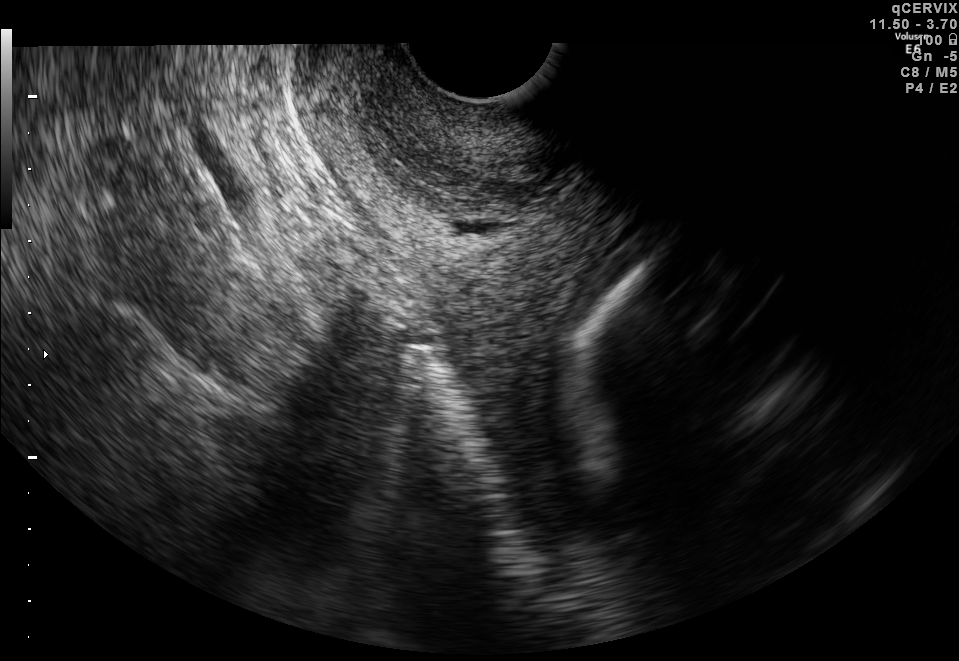
Identify the standard plane in this ultrasound image: fetal abdomen, fetal brain, fetal femur, fetal thorax, maternal cervix, or other. If it's fetal brain and one of the three standard brain planes (trans-thalamic, trans-cerebellum, trans-ventricular), name which.

Maternal cervix